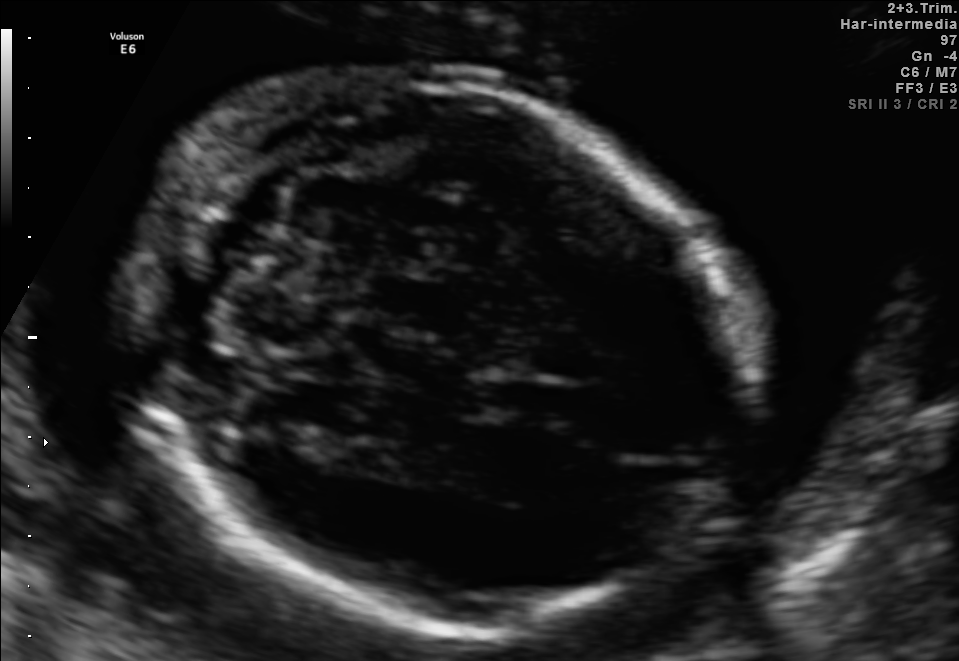
In this fetal brain, trans-cerebellum plane, give bounding boxes for the head outline, cavum septum pellucidum (CSP), and lateral ventricle (LV), where visible.

Head: [130,78,741,627]